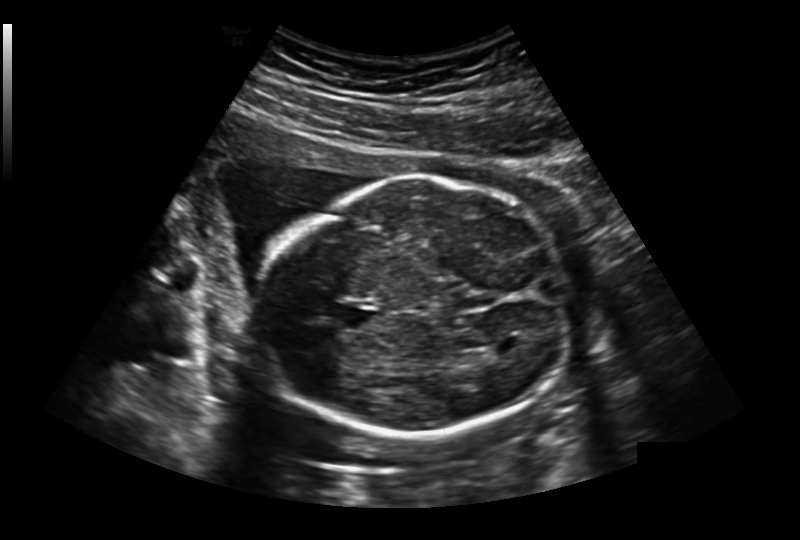
Fetal head ultrasound. Image width: 188.6 mm. Locate the fetal head and, if visible, the cavum septum pellucidum (CSP) and lateral ventricle (LV). Give bounding boxes as [x1,y1,x2,y2].

Head: [256,176,571,440]
CSP: [336,304,375,330]